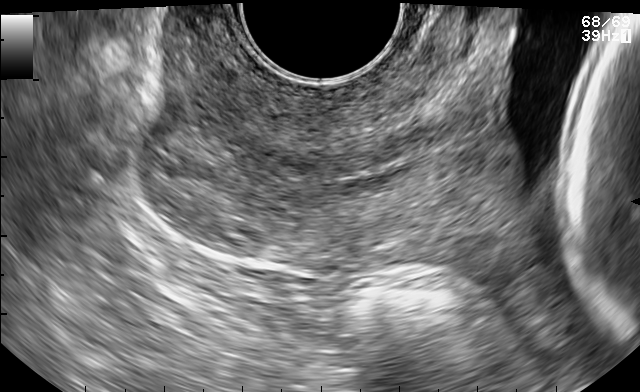
Which standard ultrasound plane is shown: fetal abdomen, fetal brain, fetal femur, fetal thorax, maternal cervix, or other? If it's fetal brain and one of the three standard brain planes (trans-thalamic, trans-cerebellum, trans-ventricular), name which.

Maternal cervix